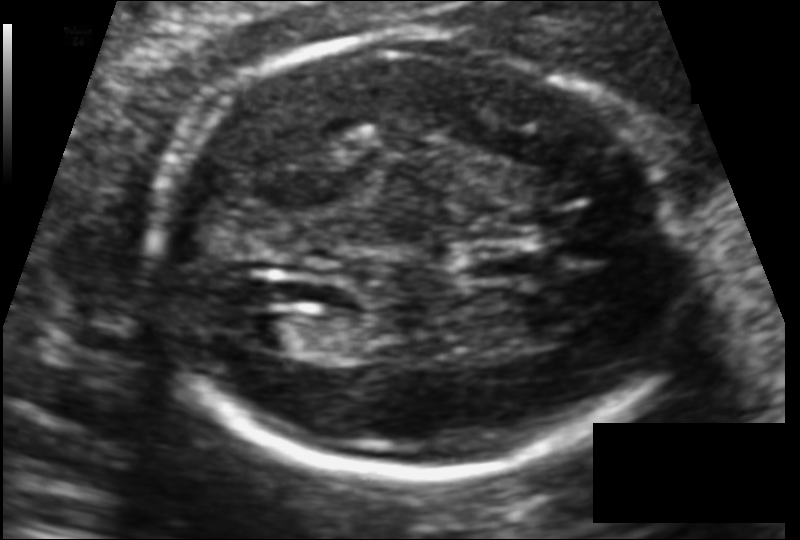
Estimate the fetal head circumference from this 2D ultrasound. Image width: 88.1 mm.

Head circumference: 174.7 mm.